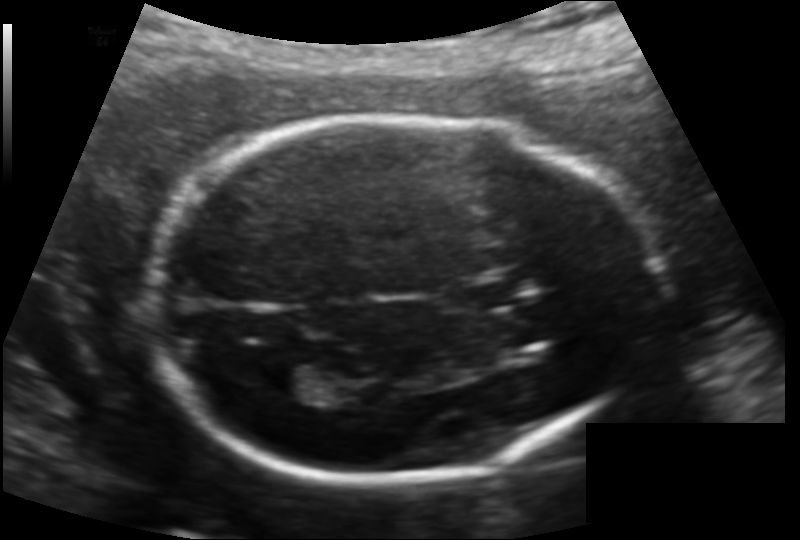
In this fetal head ultrasound, give the bounding box of the lateral ventricle. Image width: 105.6 mm.

[263,360,326,402]